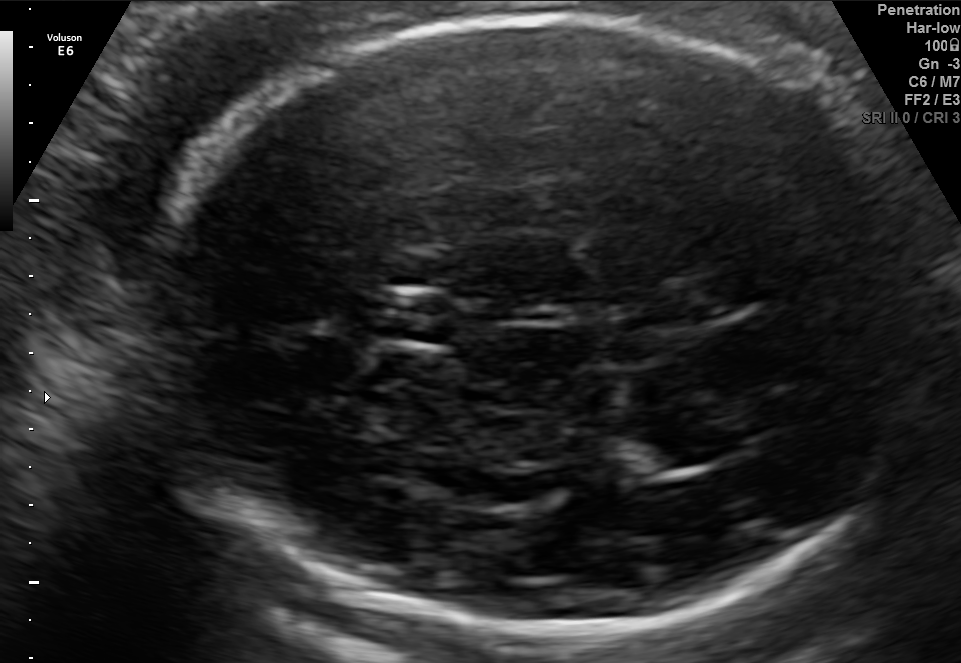
Fetal brain, trans-thalamic plane. Locate the cavum septum pellucidum.

CSP: [369,289,461,346]